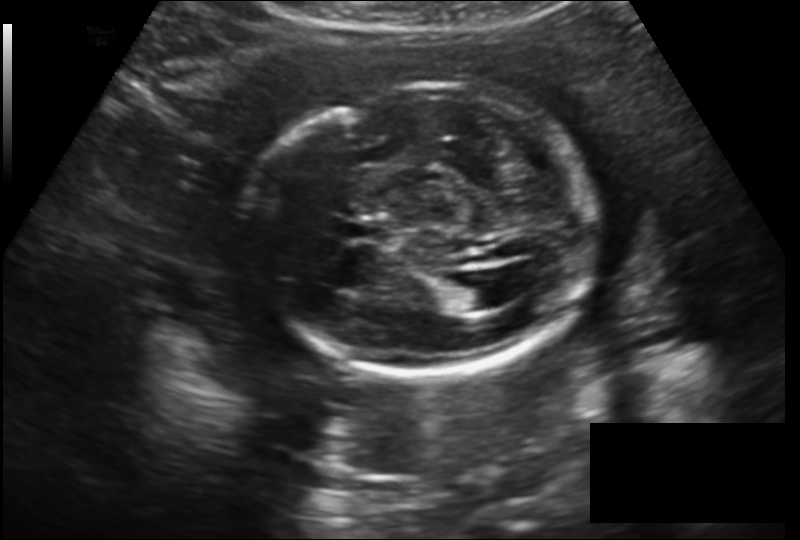
Measure the fetal head circumference shown in this ultrasound image. Image width: 145.7 mm.

Head circumference: 191.7 mm.